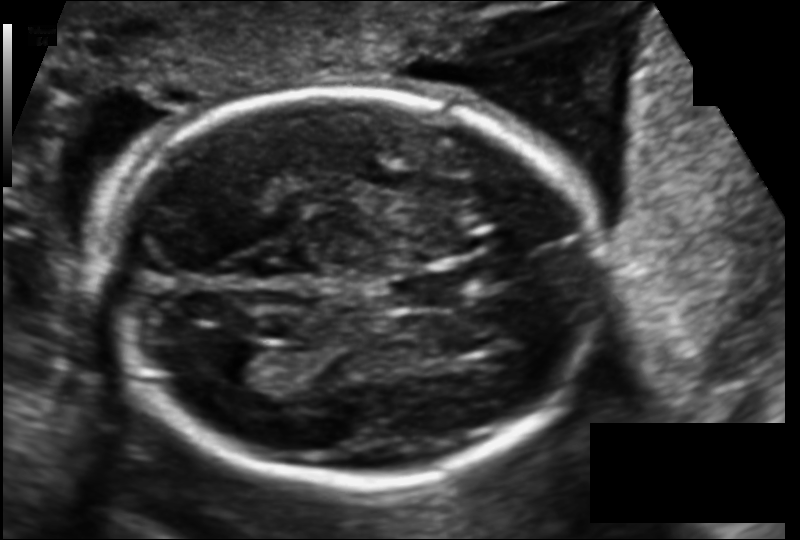
What is the fetal head circumference? Image width is 104.3 mm.

189.9 mm